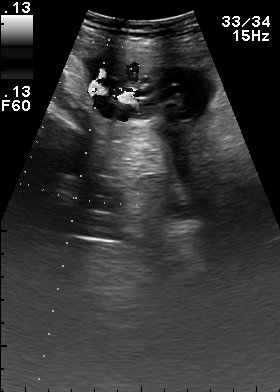
Which standard ultrasound plane is shown: fetal abdomen, fetal brain, fetal femur, fetal thorax, maternal cervix, or other? If it's fetal brain and one of the three standard brain planes (trans-thalamic, trans-cerebellum, trans-ventricular), name which.

Other